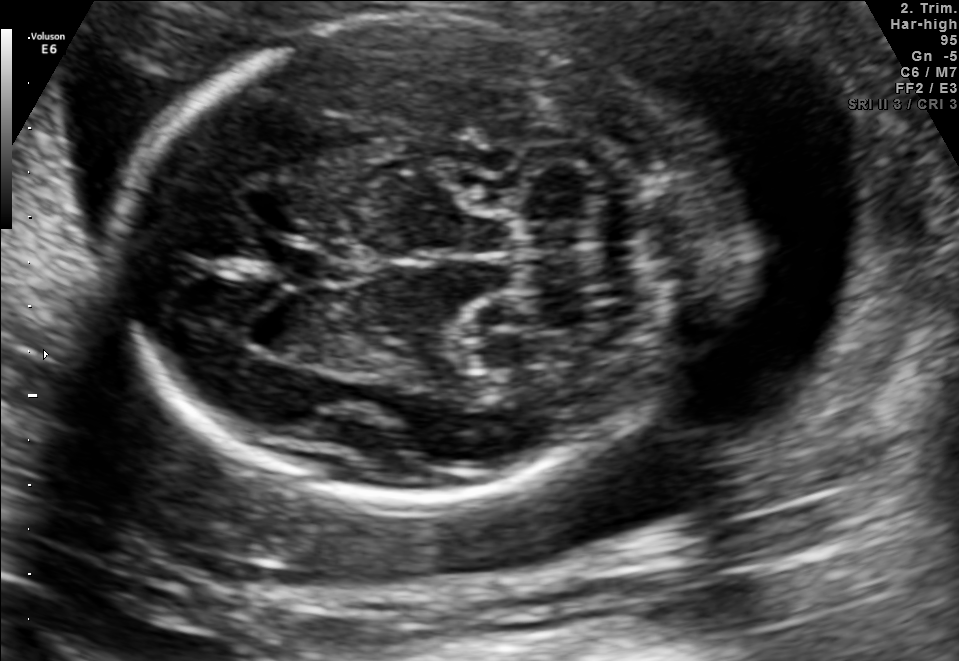
Fetal brain, trans-cerebellum plane. Locate the fetal head.

Head: [124,14,719,501]